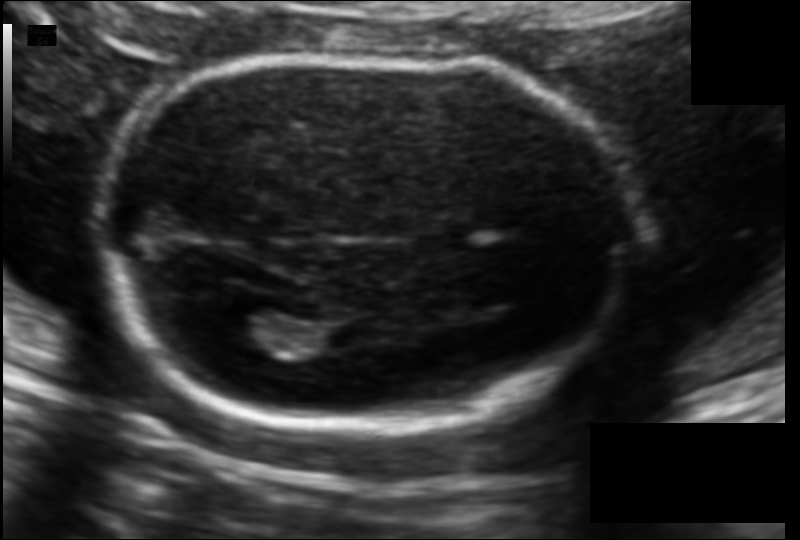
Fetal head ultrasound. Image width: 90.5 mm. Where is the lateral ventricle?

Lateral ventricle bounding box: [210,299,294,359]